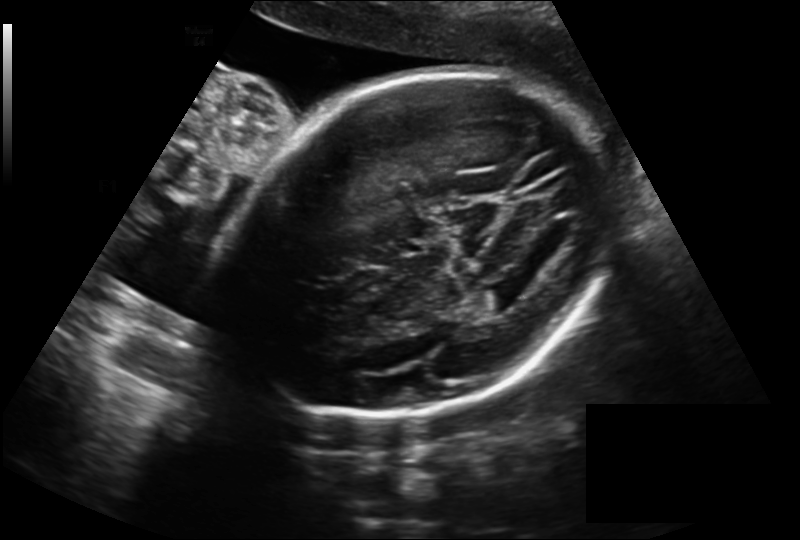
Measure the fetal head circumference shown in this ultrasound image. Image width: 179.9 mm.

Head circumference: 260.6 mm.